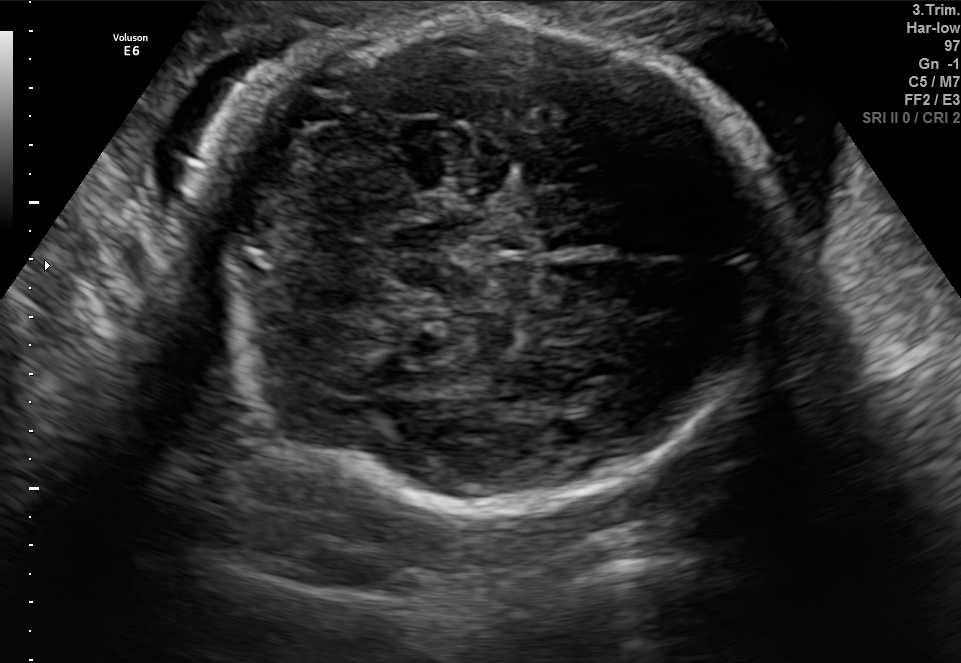
Fetal brain, trans-cerebellum plane. Give [x1,y1,x2,y2] bounding boxes for each visible structure among: fetal head, CSP, LV.

Head: [184,15,775,502]